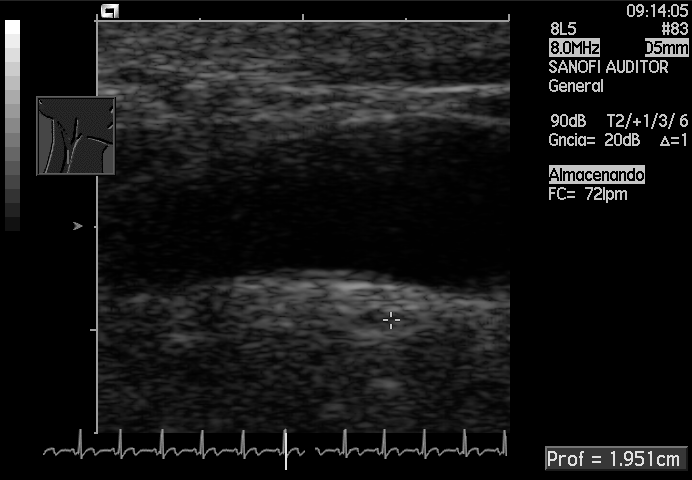
Identify the standard plane in this ultrasound image: fetal abdomen, fetal brain, fetal femur, fetal thorax, maternal cervix, or other. If it's fetal brain and one of the three standard brain planes (trans-thalamic, trans-cerebellum, trans-ventricular), name which.

Other